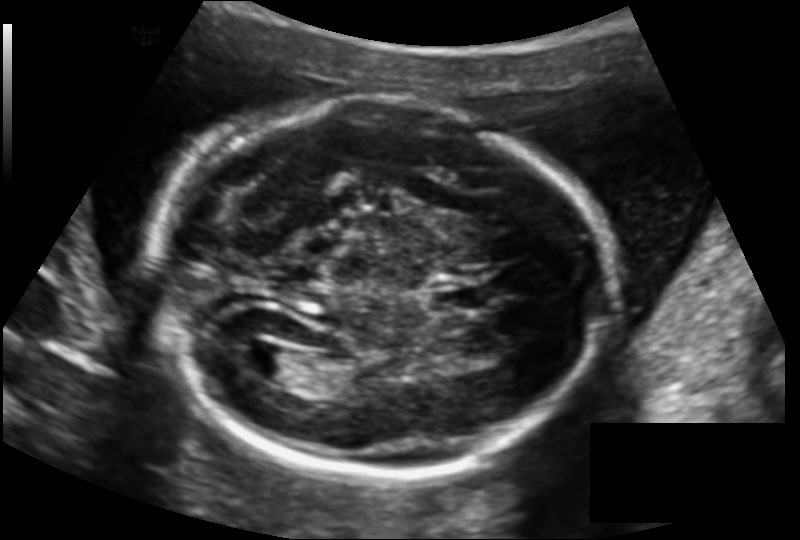
Fetal head ultrasound. Image width: 116.1 mm. Give [x1,y1,x2,y2] bounding boxes for each visible structure among: fetal head, CSP, LV.

Head: [155,103,608,475]
CSP: [433,284,485,312]
Lateral ventricle: [234,337,295,384]